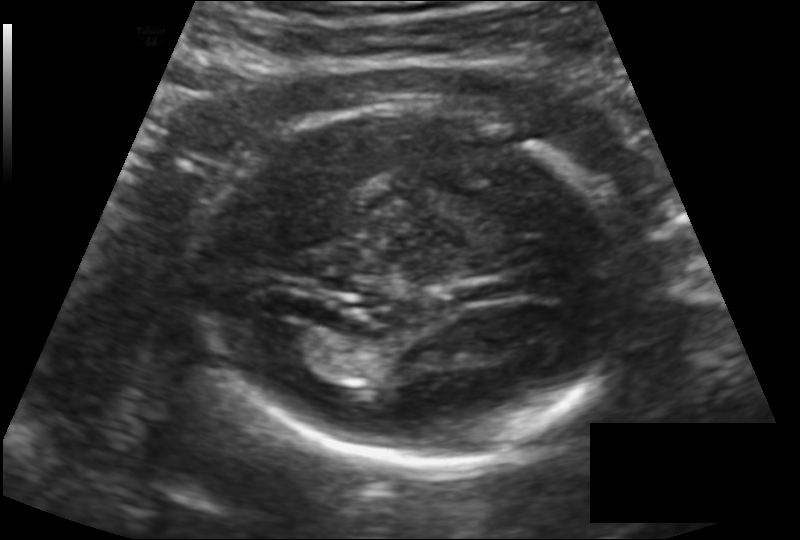
Fetal head ultrasound. Image width: 113.7 mm. Locate the fetal head and, if visible, the cavum septum pellucidum (CSP) and lateral ventricle (LV). Give bounding boxes as [x1,y1,x2,y2].

Head: [206,107,627,469]
Lateral ventricle: [257,322,327,369]